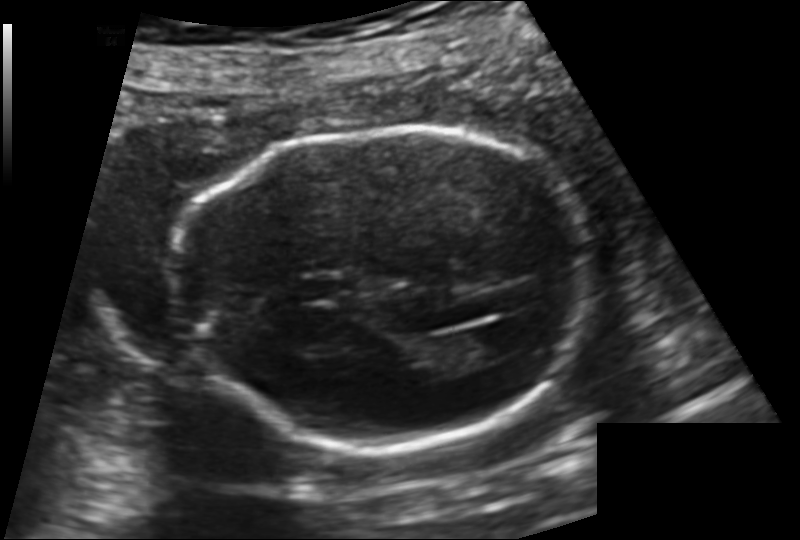
Fetal head ultrasound. Image width: 115.3 mm. Locate the fetal head.

Head: [178,131,592,449]